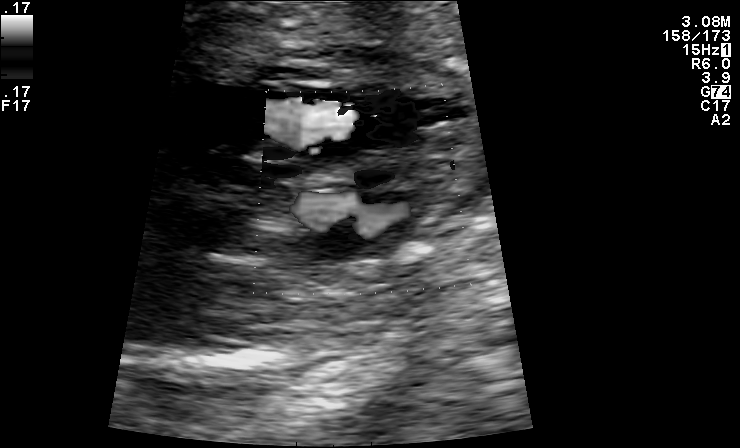
This is a 2D ultrasound frame. Does it show fetal abdomen, fetal brain, fetal femur, fetal thorax, maternal cervix, or other? If it's fetal brain and one of the three standard brain planes (trans-thalamic, trans-cerebellum, trans-ventricular), name which.

Other